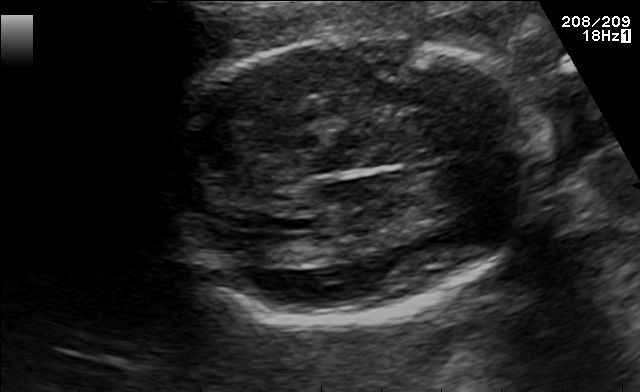
In this fetal brain, trans-thalamic plane, give the bounding box of the fetal head.

[163,34,545,317]